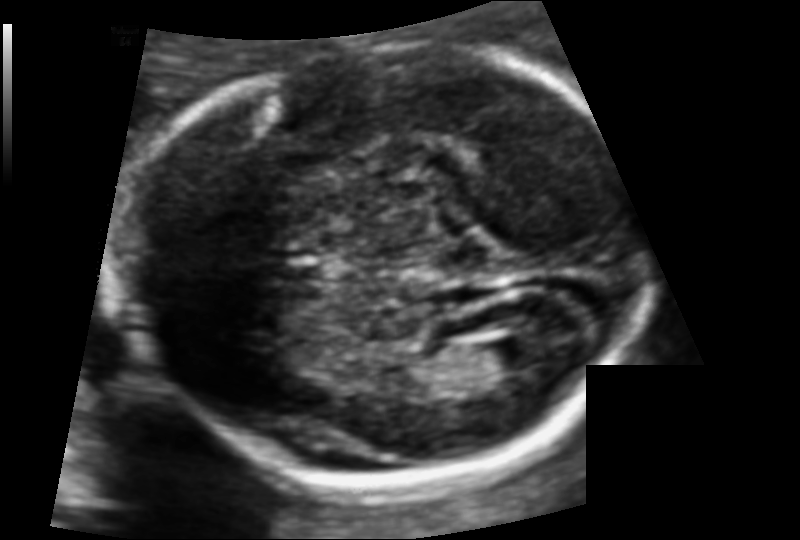
Fetal head ultrasound. Image width: 84.2 mm. Locate the lateral ventricle.

Lateral ventricle: [471,330,543,382]